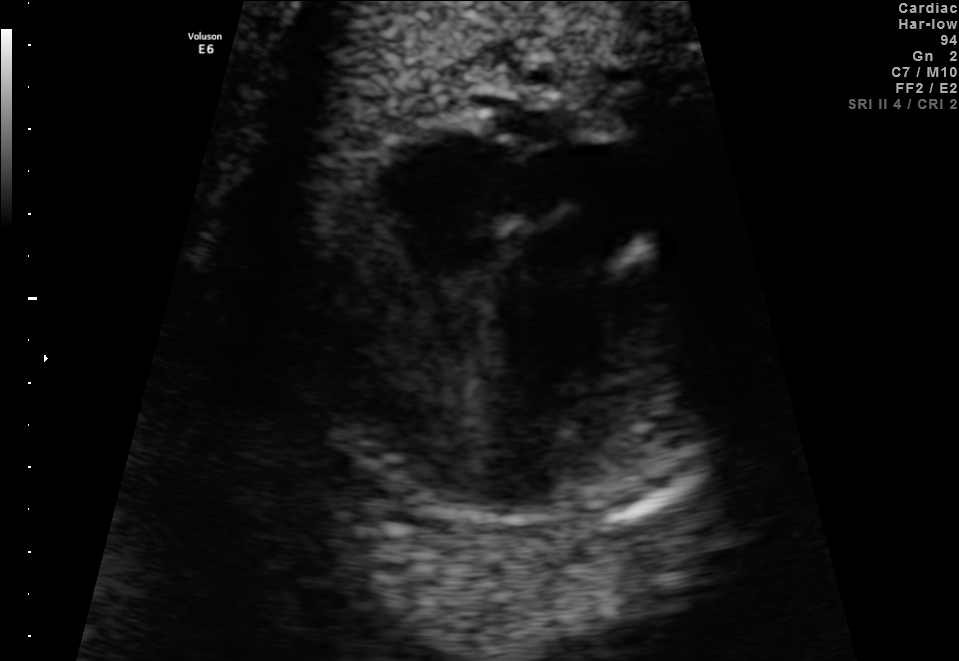
This is a 2D ultrasound frame. Does it show fetal abdomen, fetal brain, fetal femur, fetal thorax, maternal cervix, or other? If it's fetal brain and one of the three standard brain planes (trans-thalamic, trans-cerebellum, trans-ventricular), name which.

Fetal thorax